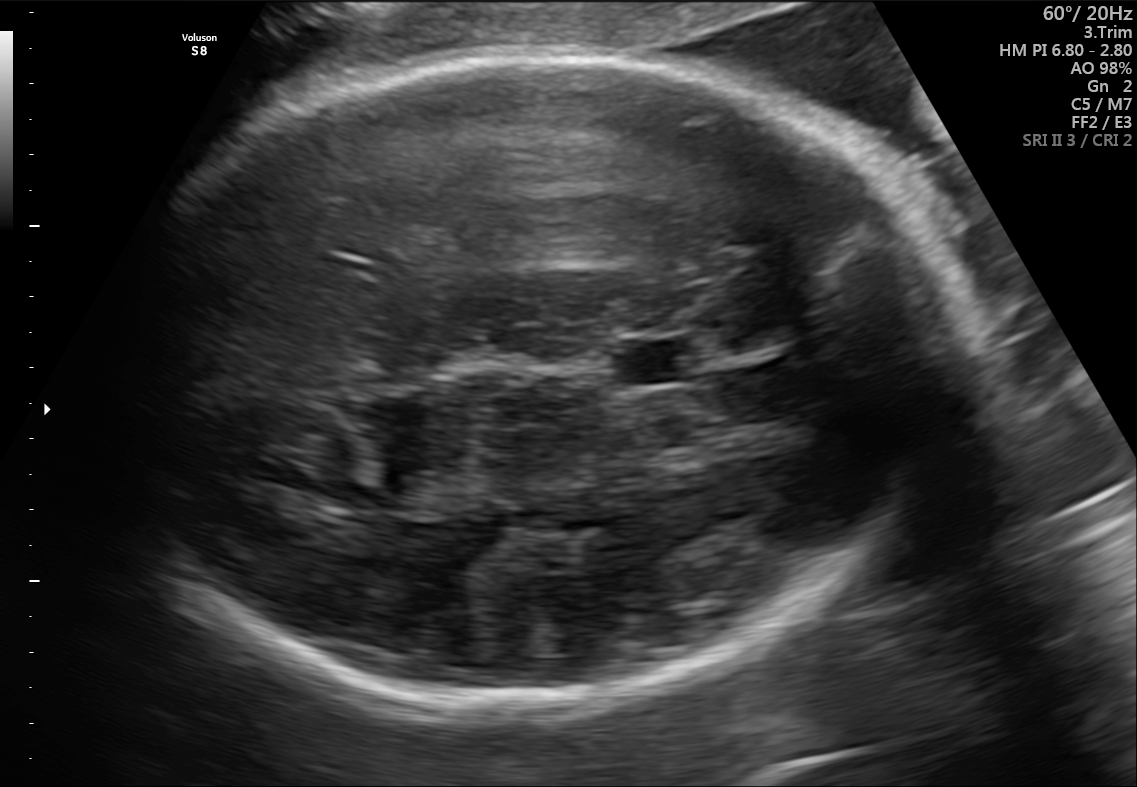
Fetal brain, trans-thalamic plane. Locate the cavum septum pellucidum.

CSP: [614,336,706,388]